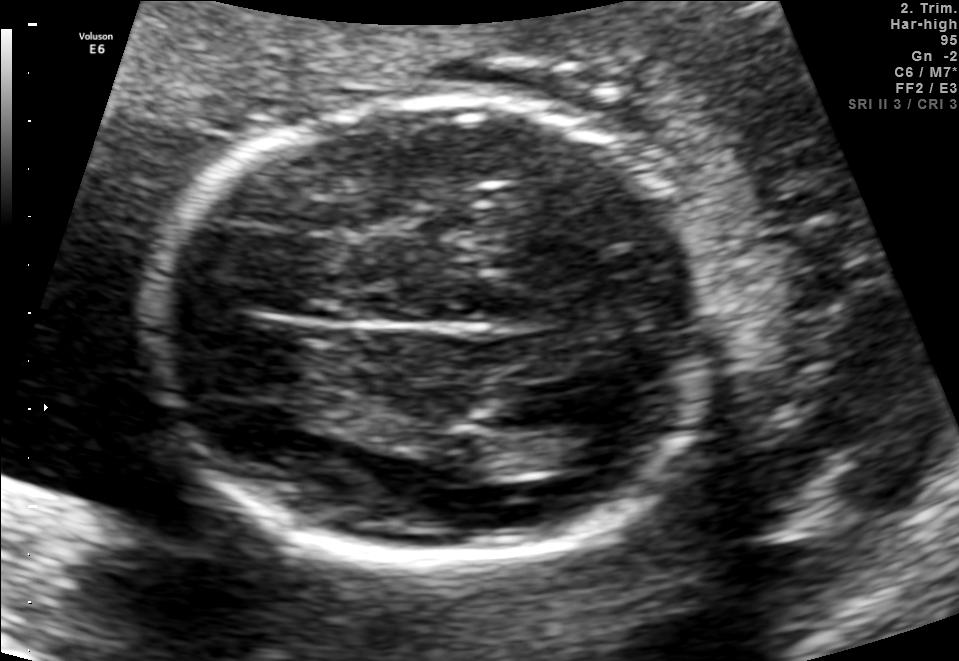
Fetal brain, trans-thalamic plane. Locate the lateral ventricle.

Lateral ventricle: [539,421,636,477]